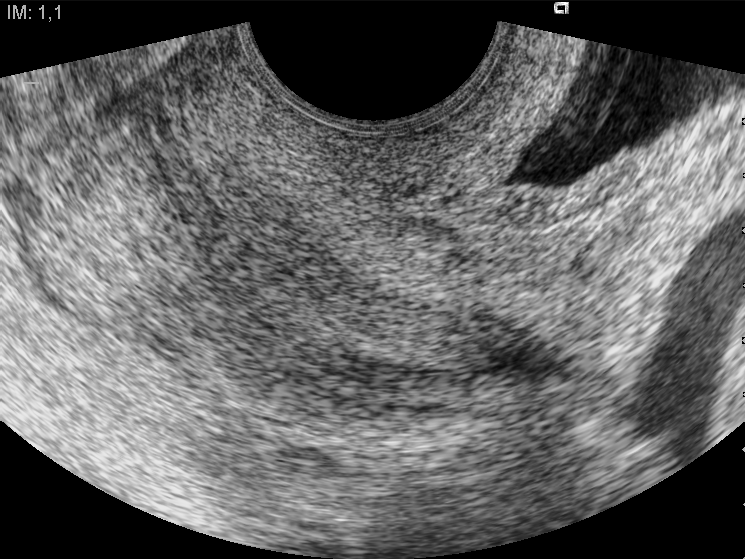
Which standard ultrasound plane is shown: fetal abdomen, fetal brain, fetal femur, fetal thorax, maternal cervix, or other? If it's fetal brain and one of the three standard brain planes (trans-thalamic, trans-cerebellum, trans-ventricular), name which.

Maternal cervix